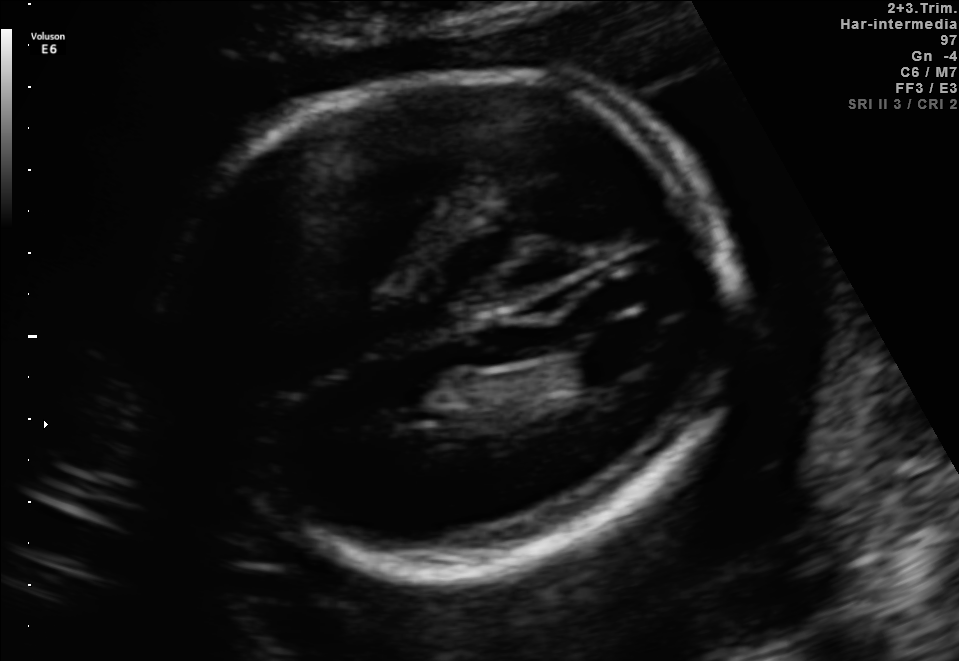
Classify this ultrasound image as one of these — fetal abdomen, fetal brain, fetal femur, fetal thorax, maternal cervix, or other. If it's fetal brain and one of the three standard brain planes (trans-thalamic, trans-cerebellum, trans-ventricular), name which.

Fetal brain (trans-ventricular plane)